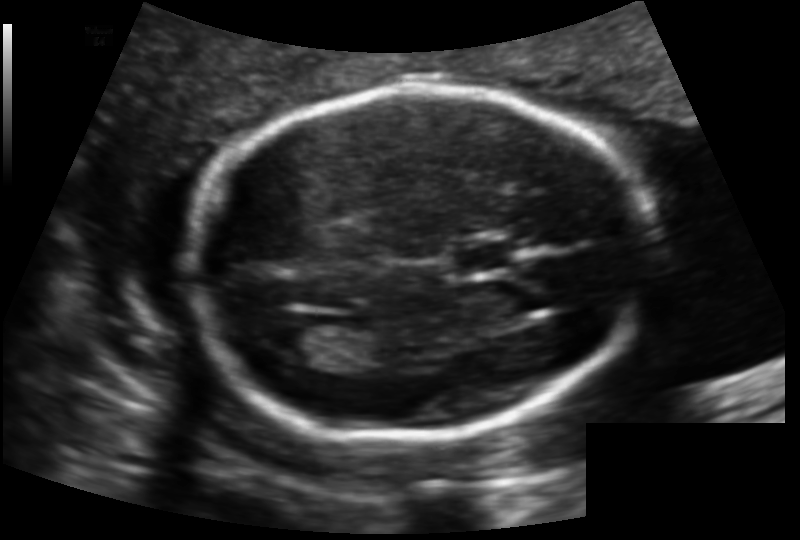
Fetal head ultrasound. Image width: 103.4 mm. Where is the cavum septum pellucidum?

CSP bounding box: [450,239,514,277]